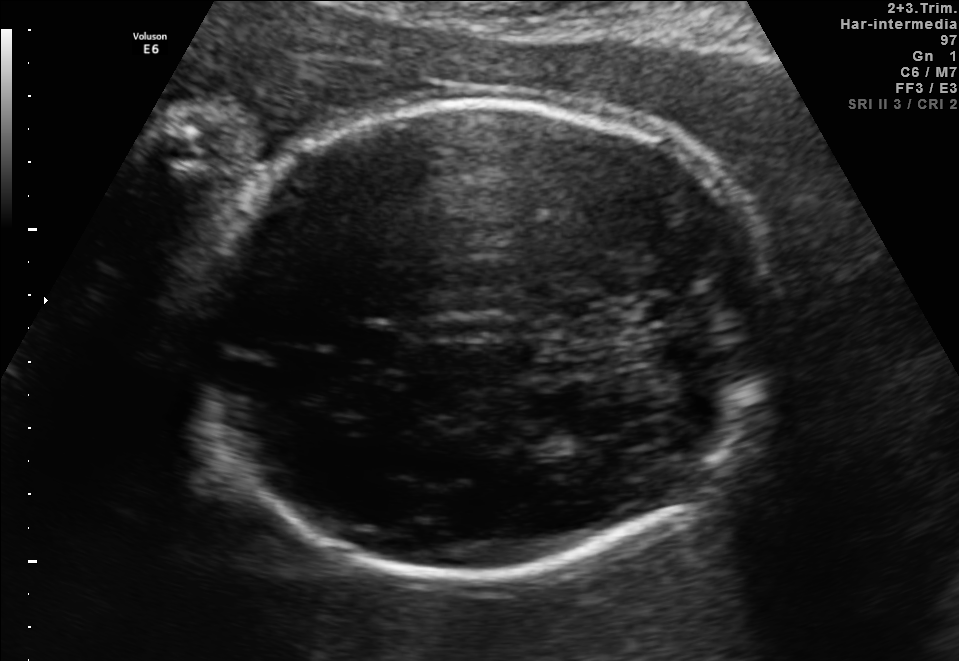
Fetal brain, trans-thalamic plane. Where is the fetal head?

Head bounding box: [187,100,776,583]